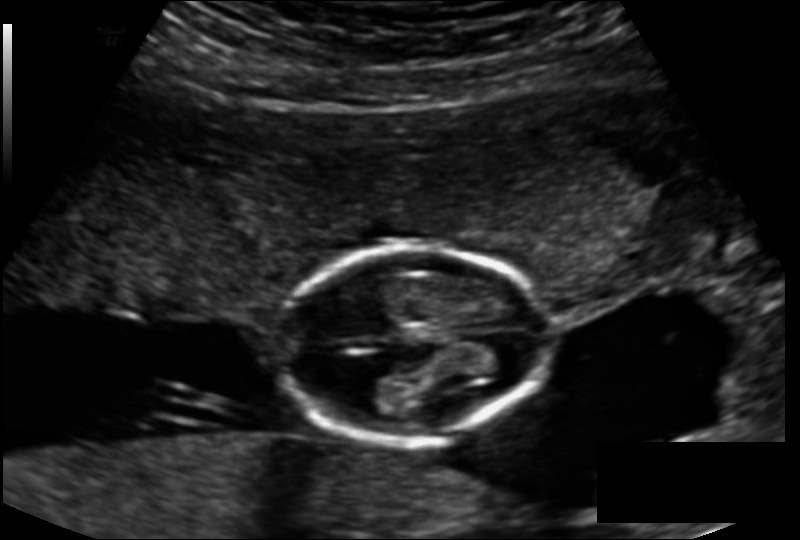
Fetal head ultrasound. Image width: 114.3 mm. Where is the fetal head?

Head bounding box: [277,247,546,440]